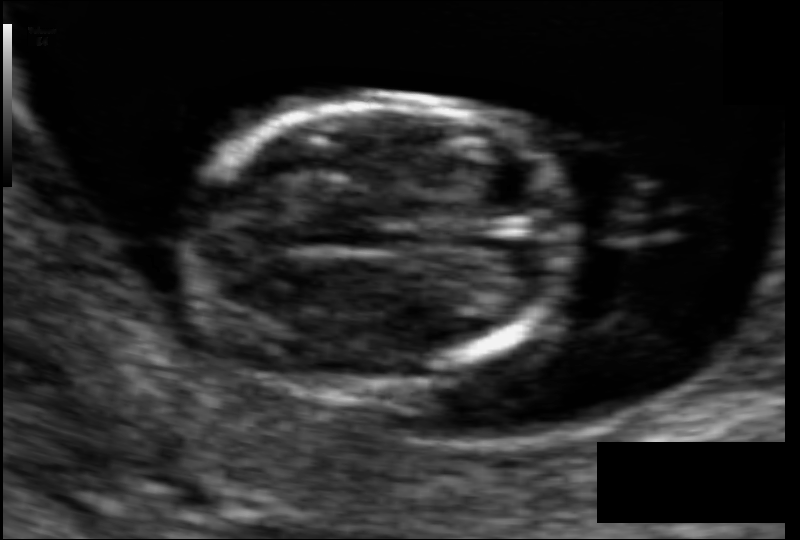
Measure the fetal head circumference shown in this ultrasound image. Image width: 52.8 mm.

Head circumference: 71.6 mm.